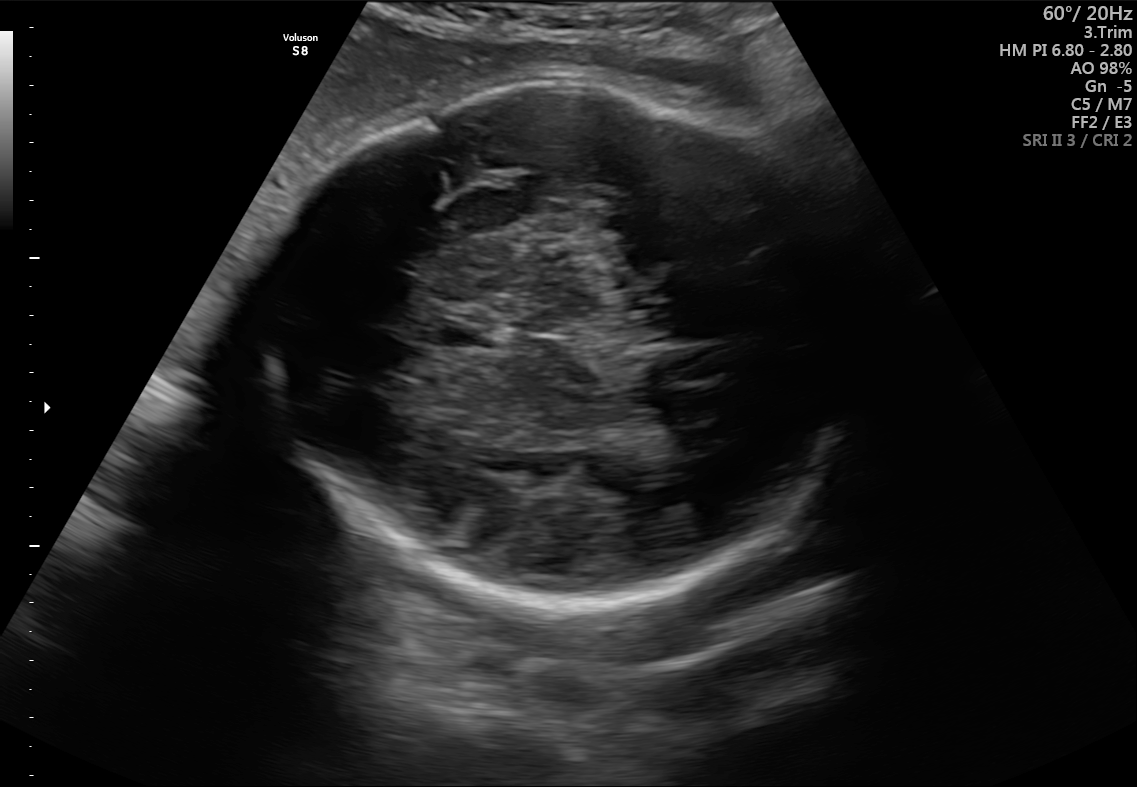
Fetal brain, trans-thalamic plane. Where is the fetal head?

Head bounding box: [257,77,870,612]